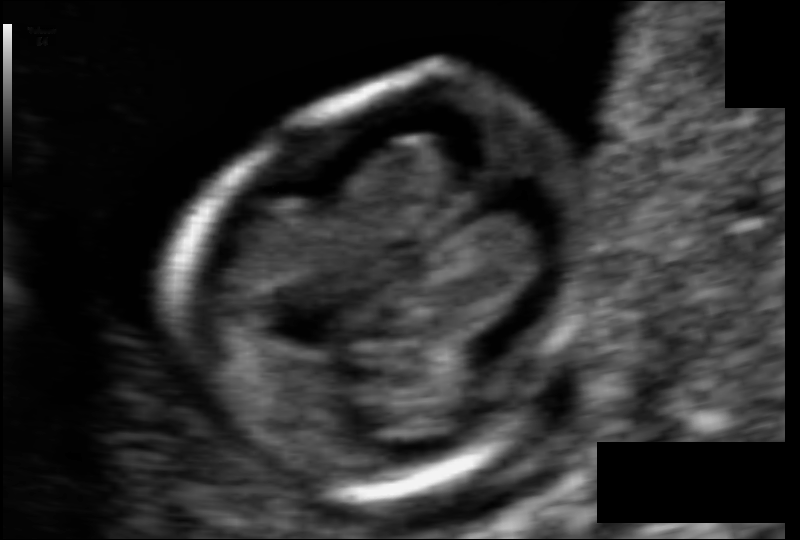
In this fetal head ultrasound, give bounding boxes for the head outline, cavum septum pellucidum (CSP), and lateral ventricle (LV), where visible. Image width: 44.1 mm.

Head: [180,79,601,490]